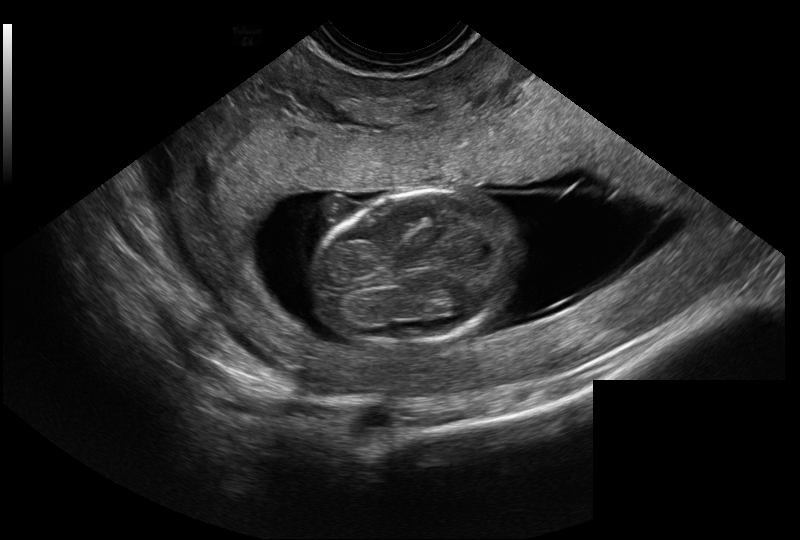
Fetal head ultrasound. Image width: 102.5 mm. Give [x1,y1,x2,y2] bounding boxes for each visible structure among: fetal head, CSP, LV.

Head: [317,190,521,346]